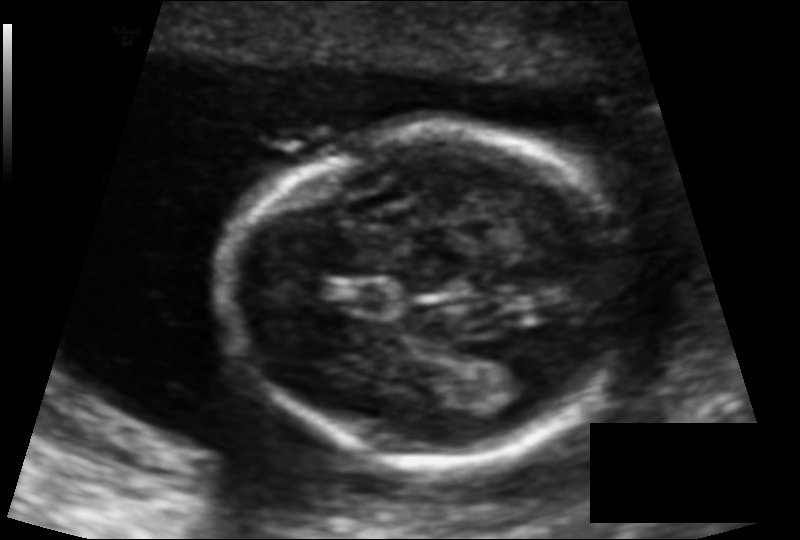
Fetal head ultrasound. Image width: 81.7 mm. Give [x1,y1,x2,y2] bounding boxes for each visible structure among: fetal head, CSP, LV.

Head: [232,129,621,463]